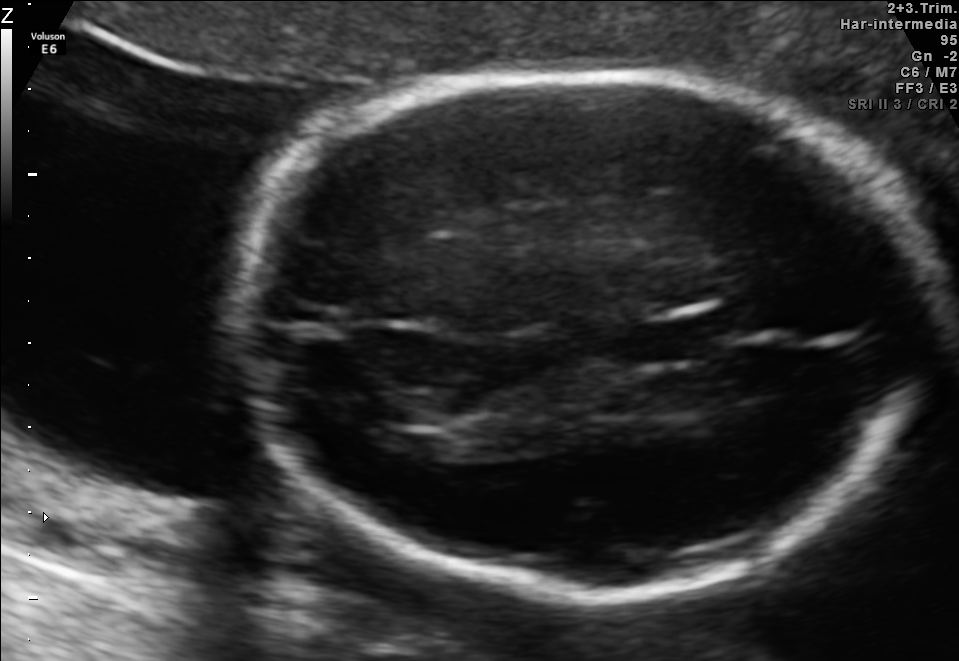
Fetal brain, trans-thalamic plane. Locate the fetal head.

Head: [250,70,927,595]